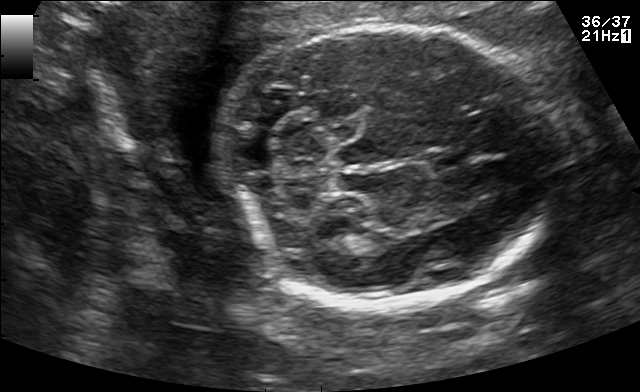
In this fetal brain, trans-cerebellum plane, give the bounding box of the fetal head.

[220,25,558,305]